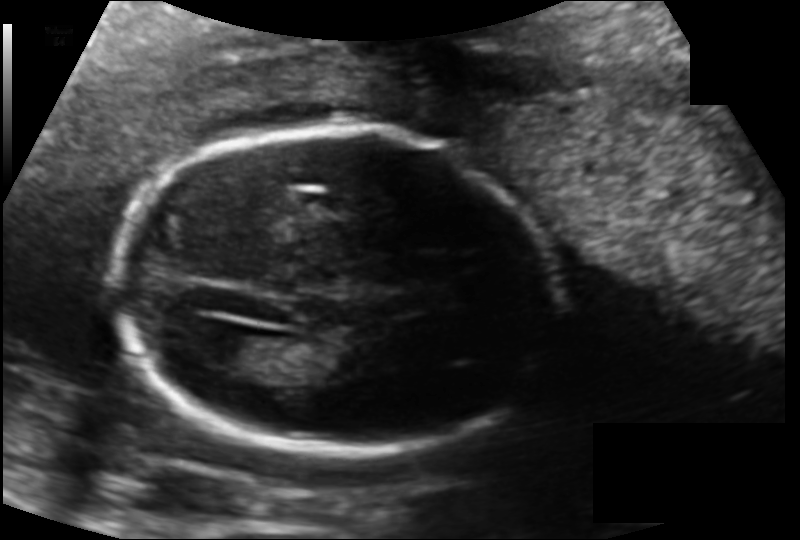
What is the fetal head circumference? Image width is 107.0 mm.

167.5 mm